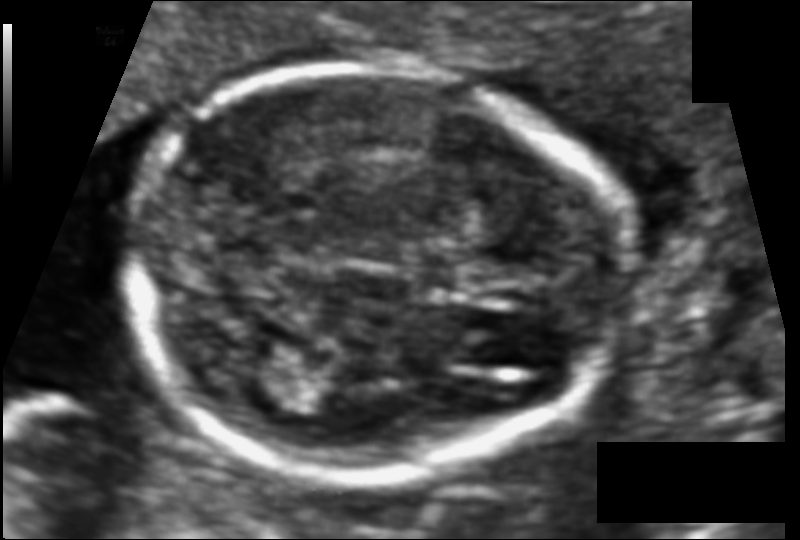
In this fetal head ultrasound, give bounding boxes for the head outline, cavum septum pellucidum (CSP), and lateral ventricle (LV), where visible. Image width: 65.0 mm.

Head: [123,65,621,477]